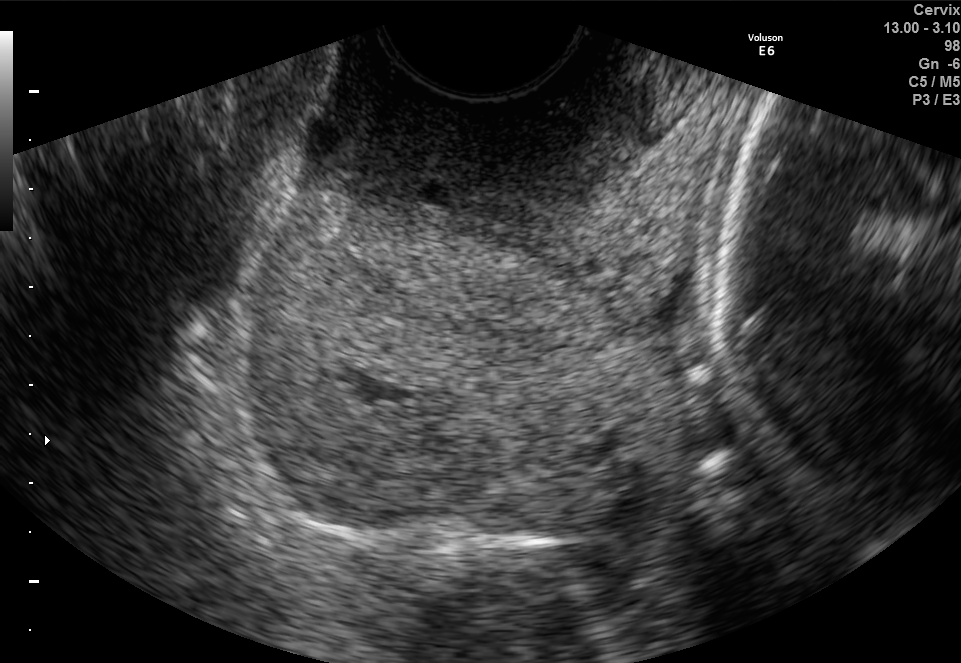
Classify this ultrasound image as one of these — fetal abdomen, fetal brain, fetal femur, fetal thorax, maternal cervix, or other. If it's fetal brain and one of the three standard brain planes (trans-thalamic, trans-cerebellum, trans-ventricular), name which.

Maternal cervix